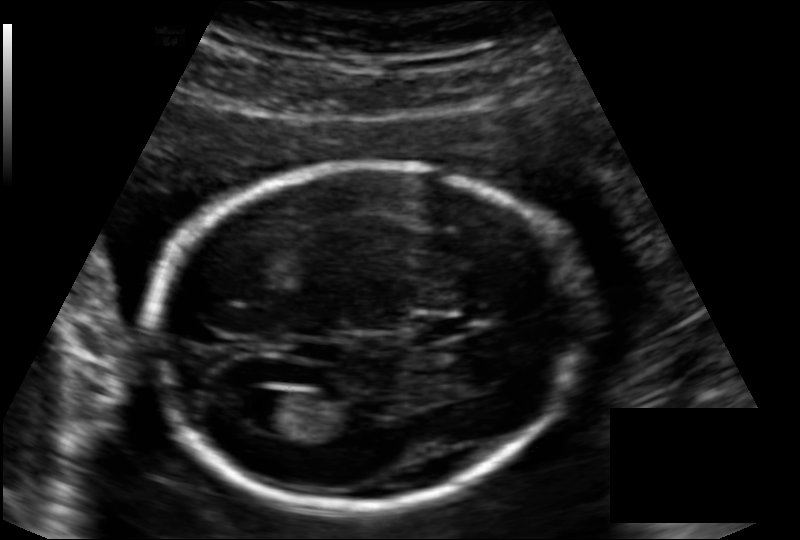
Fetal head ultrasound. Image width: 108.5 mm. Give [x1,y1,x2,y2] bounding boxes for each visible structure among: fetal head, CSP, LV.

Head: [148,162,578,504]
CSP: [411,313,469,342]
Lateral ventricle: [232,386,302,435]